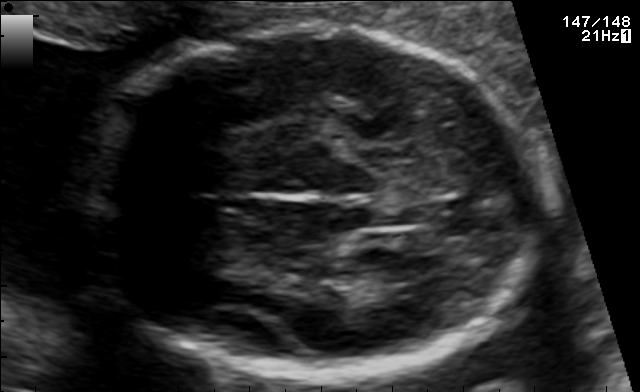
In this fetal brain, trans-thalamic plane, give bounding boxes for the head outline, cavum septum pellucidum (CSP), and lateral ventricle (LV), where visible.

Head: [77,24,541,379]